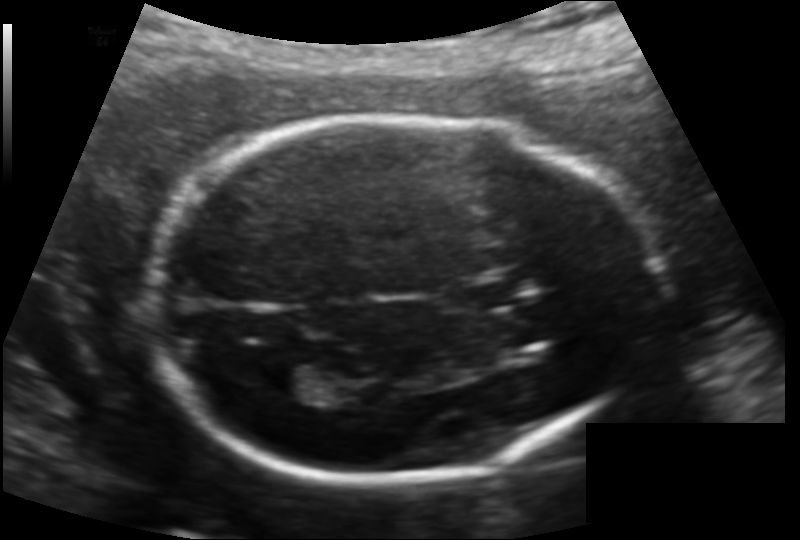
Fetal head ultrasound. Image width: 105.6 mm. Where is the lateral ventricle?

Lateral ventricle bounding box: [263,360,326,402]